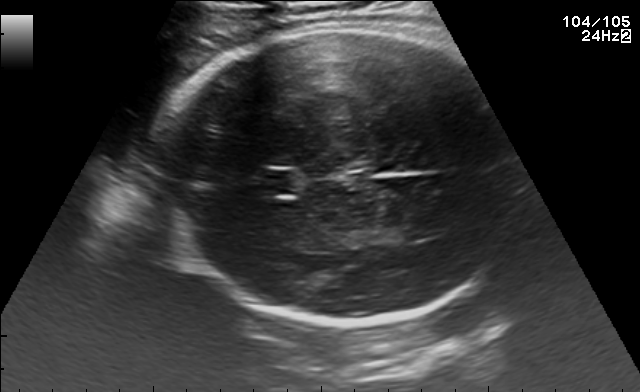
Fetal brain, trans-thalamic plane. Give [x1,y1,x2,y2] bounding boxes for each visible structure among: fetal head, CSP, LV.

Head: [151,24,508,326]
CSP: [254,169,295,195]